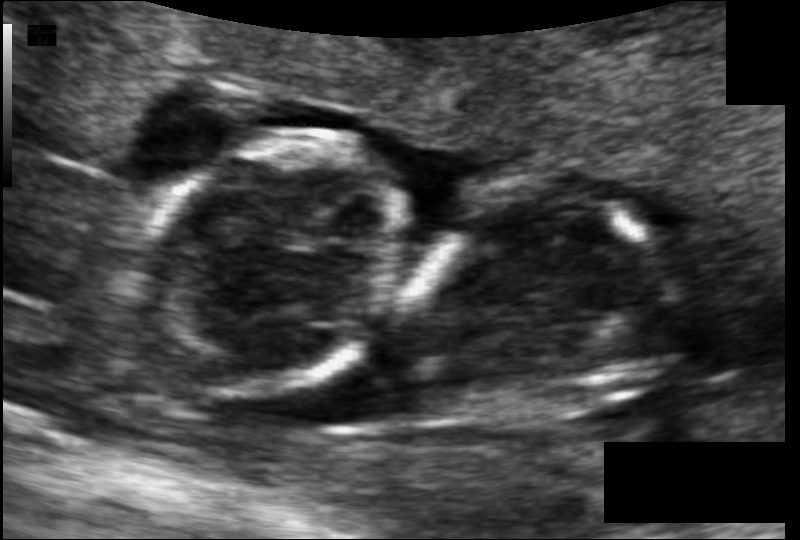
Fetal head ultrasound. Image width: 68.1 mm. Give [x1,y1,x2,y2] bounding boxes for each visible structure among: fetal head, CSP, LV.

Head: [138,140,401,392]